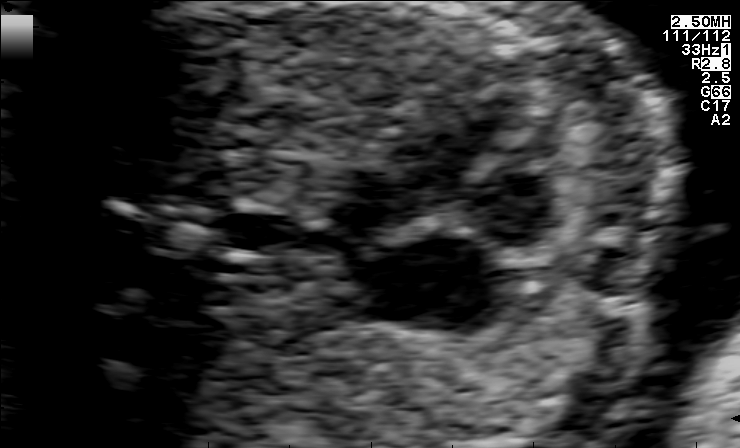
Identify the standard plane in this ultrasound image: fetal abdomen, fetal brain, fetal femur, fetal thorax, maternal cervix, or other. If it's fetal brain and one of the three standard brain planes (trans-thalamic, trans-cerebellum, trans-ventricular), name which.

Fetal thorax